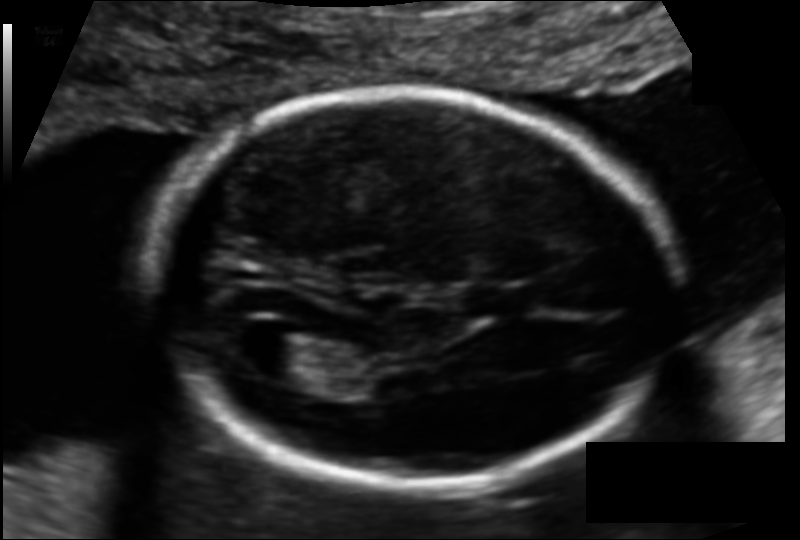
Fetal head ultrasound. Image width: 91.1 mm. Locate the fetal head and, if visible, the cavum septum pellucidum (CSP) and lateral ventricle (LV). Give bounding boxes as [x1,y1,x2,y2].

Head: [152,89,673,485]
CSP: [466,282,532,319]
Lateral ventricle: [239,325,330,387]